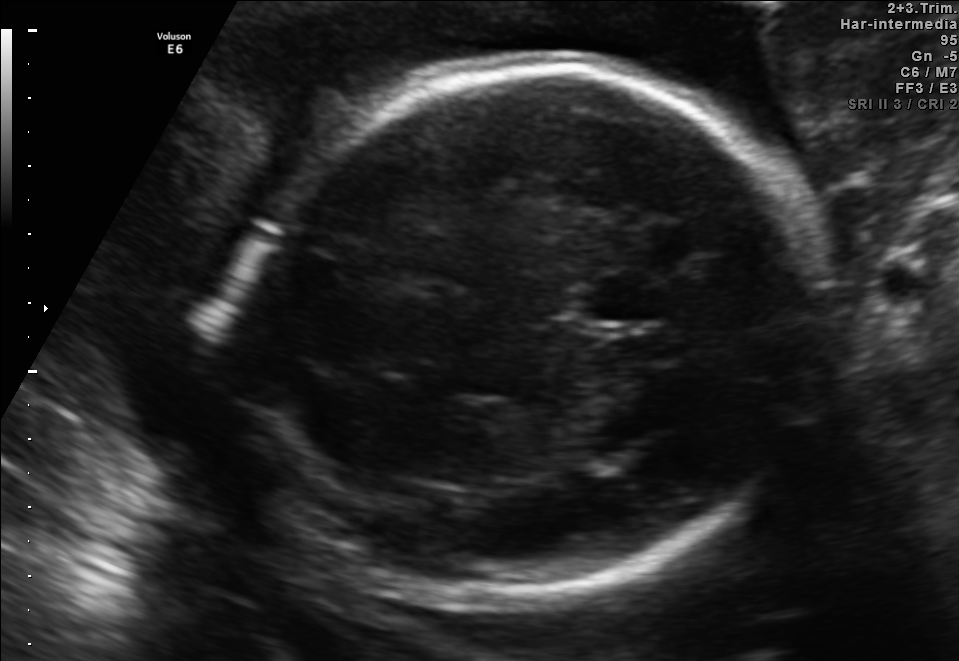
Fetal brain, trans-thalamic plane. Give [x1,y1,x2,y2] bounding boxes for each visible structure among: fetal head, CSP, LV.

Head: [233,65,804,608]